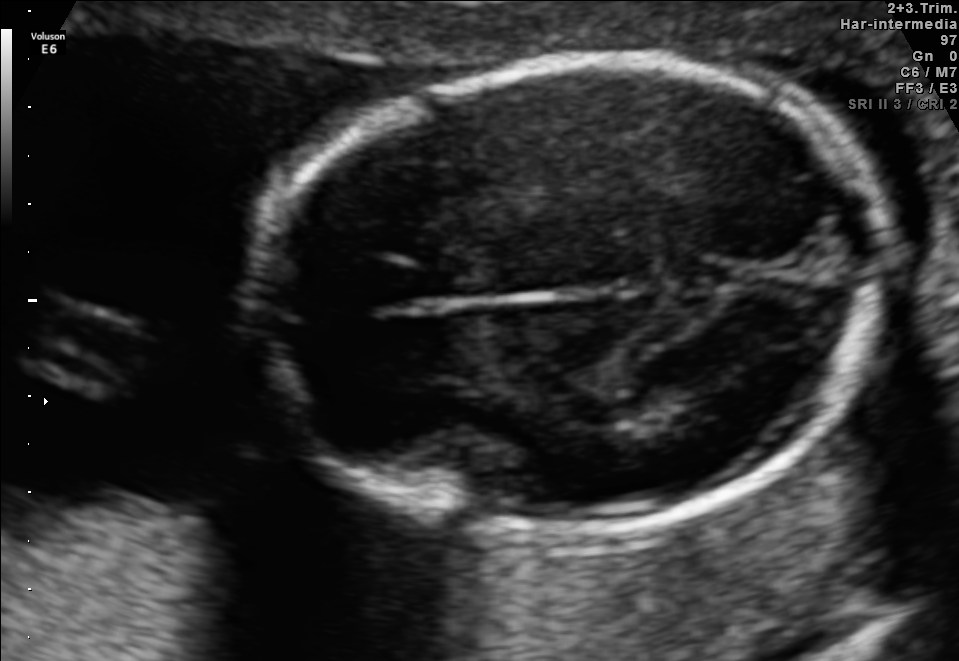
Fetal brain, trans-thalamic plane. Give [x1,y1,x2,y2] bounding boxes for each visible structure among: fetal head, CSP, LV.

Head: [256,57,893,536]